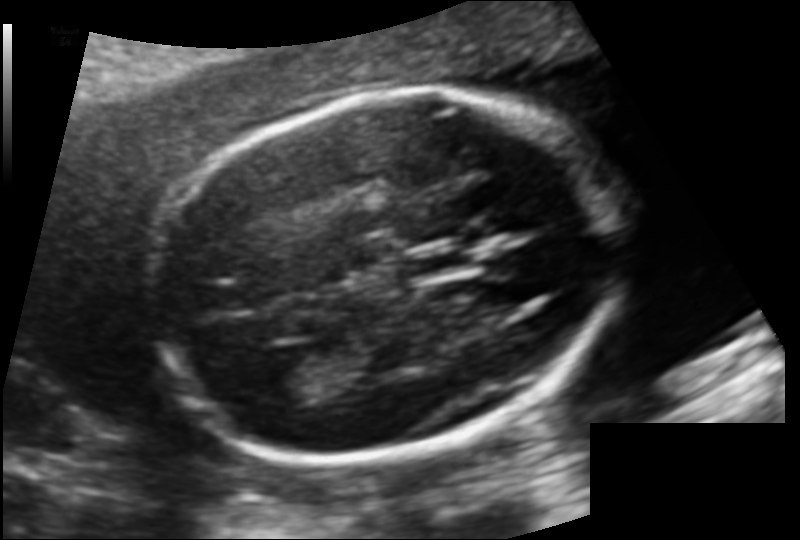
Fetal head ultrasound. Image width: 96.3 mm. Where is the fetal head?

Head bounding box: [152,92,613,459]